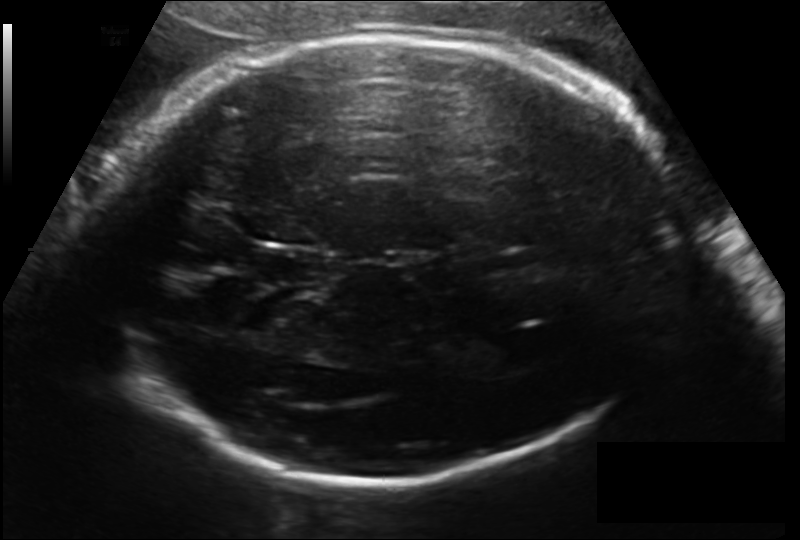
Fetal head ultrasound. Image width: 136.7 mm. Where is the cavum septum pellucidum?

CSP bounding box: [250,247,325,288]